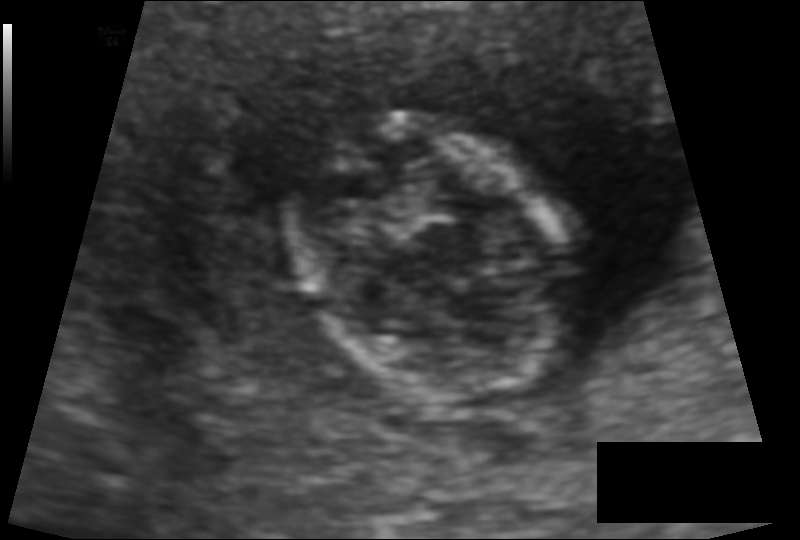
Fetal head ultrasound. Image width: 72.9 mm. Locate the fetal head.

Head: [277,120,585,395]